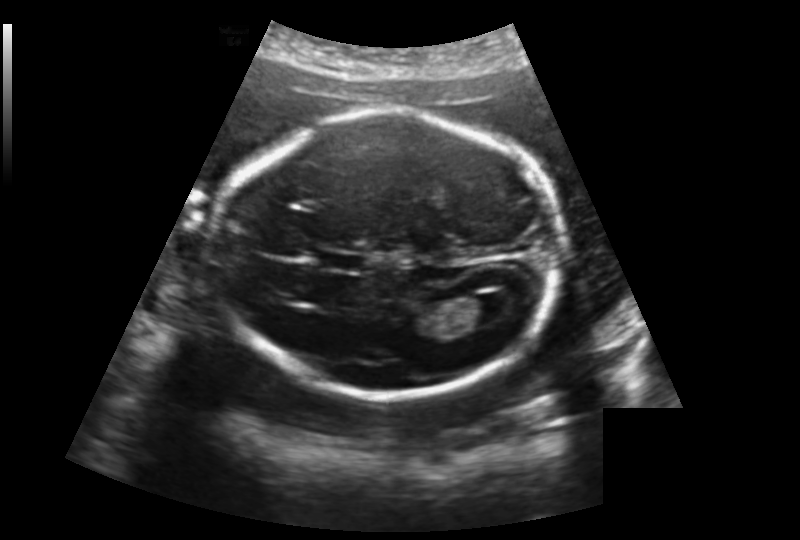
Fetal head ultrasound. Image width: 150.3 mm. Locate the cavum septum pellucidum.

CSP: [315,248,368,276]